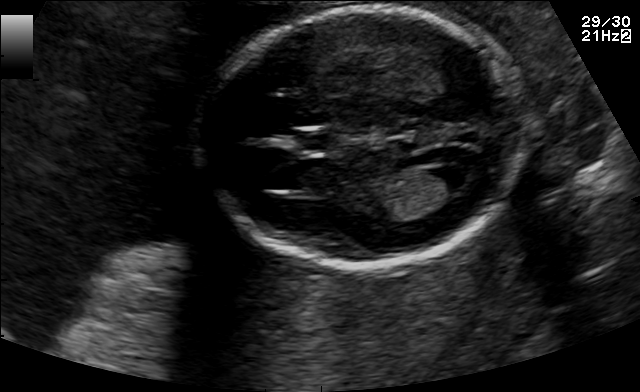
Fetal brain, trans-ventricular plane. Where is the lateral ventricle?

Lateral ventricle bounding box: [430,158,484,197]